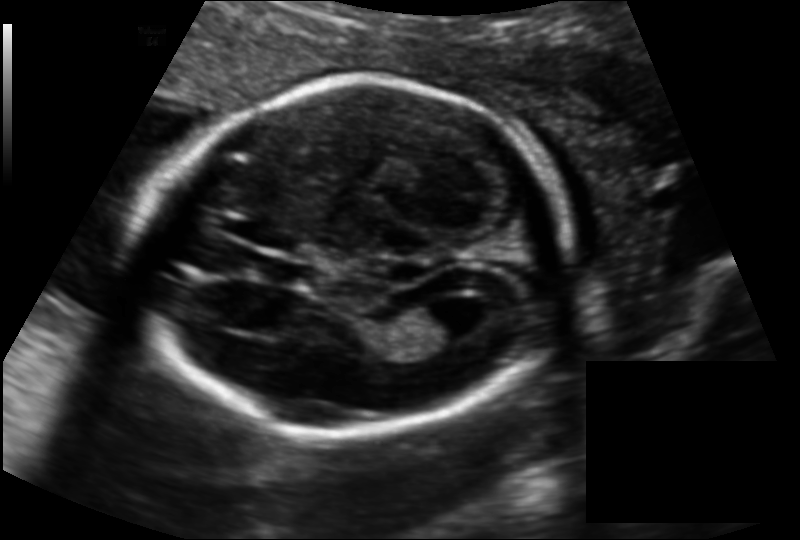
Fetal head ultrasound. Image width: 107.9 mm. Locate the fetal head.

Head: [138,80,569,434]